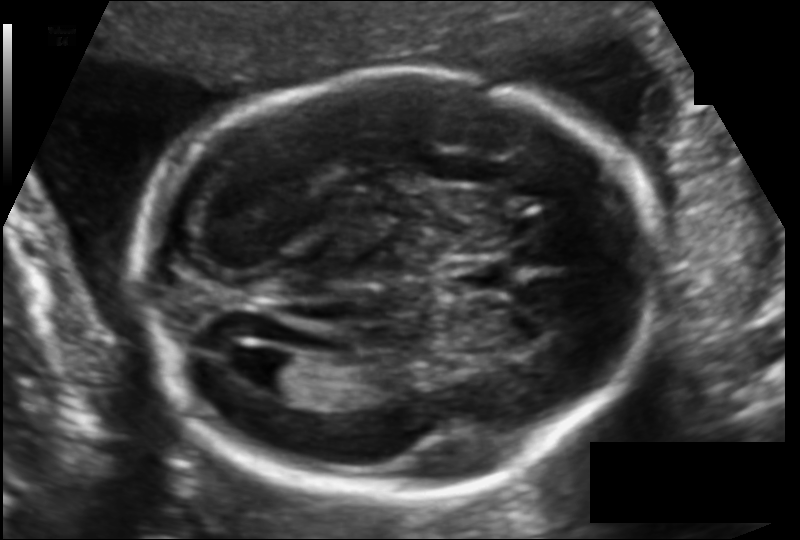
In this fetal head ultrasound, give the bounding box of the lateral ventricle. Image width: 97.1 mm.

[246,345,309,394]